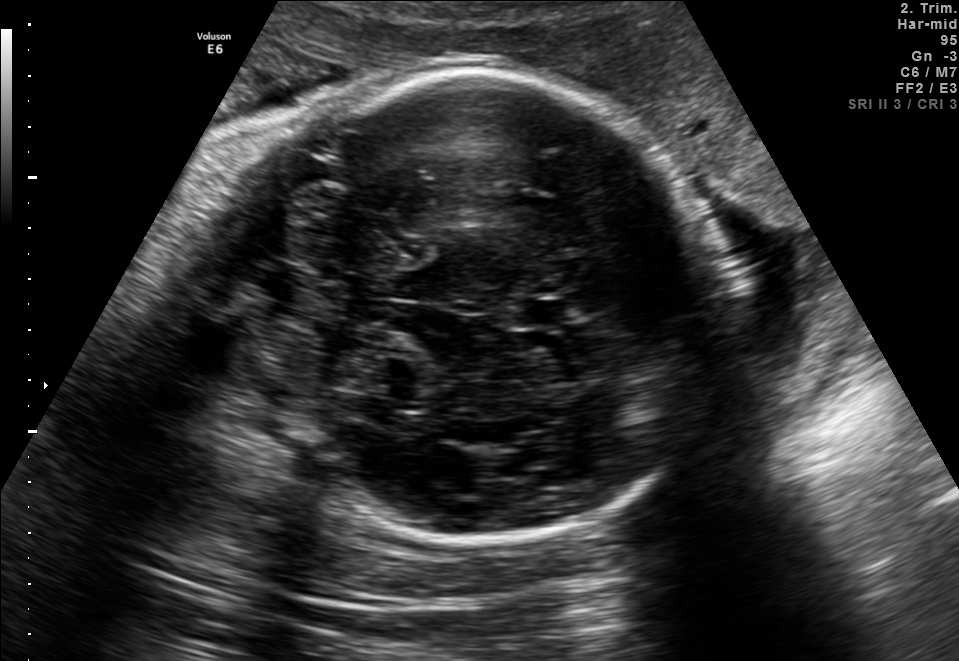
Which standard ultrasound plane is shown: fetal abdomen, fetal brain, fetal femur, fetal thorax, maternal cervix, or other? If it's fetal brain and one of the three standard brain planes (trans-thalamic, trans-cerebellum, trans-ventricular), name which.

Fetal brain (trans-cerebellum plane)